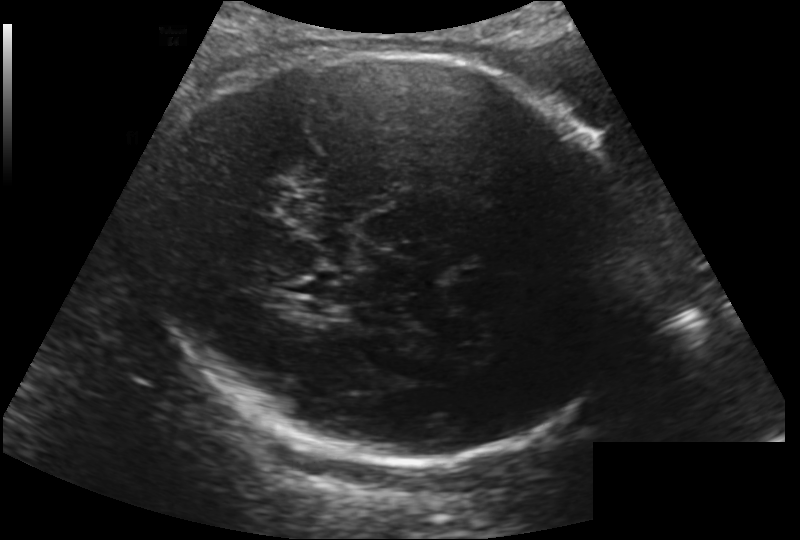
Estimate the fetal head circumference from this 2D ultrasound. Image width: 160.1 mm.

Head circumference: 284.9 mm.